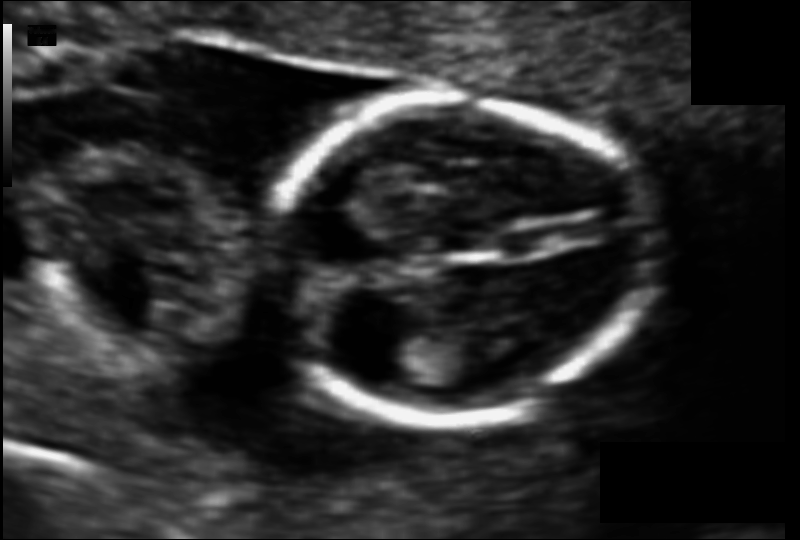
Estimate the fetal head circumference from this 2D ultrasound.

Head circumference: 95.3 mm (image width 66.6 mm).